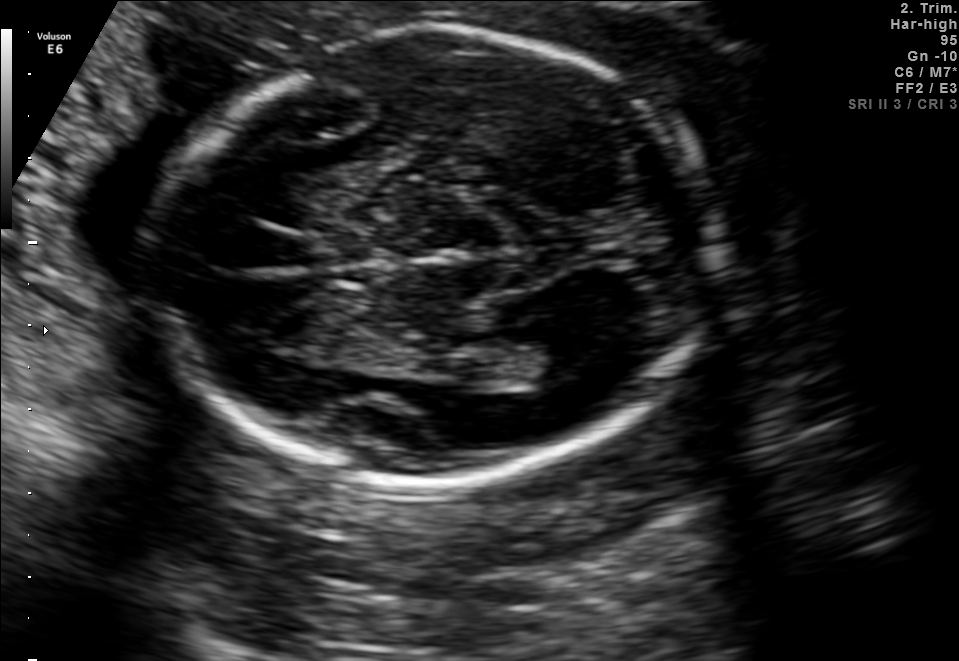
In this fetal brain, trans-ventricular plane, give the bounding box of the fetal head.

[148,28,727,489]